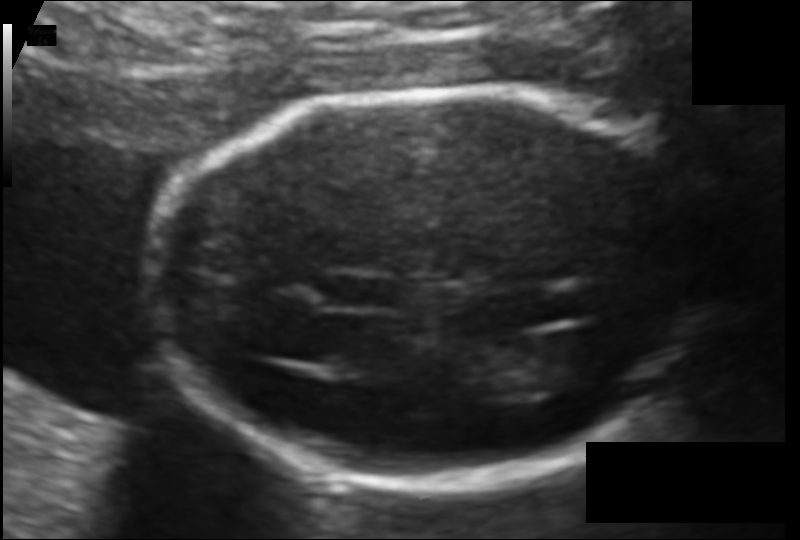
Estimate the fetal head circumference from this 2D ultrasound. Image width: 82.4 mm.

Head circumference: 156.8 mm.